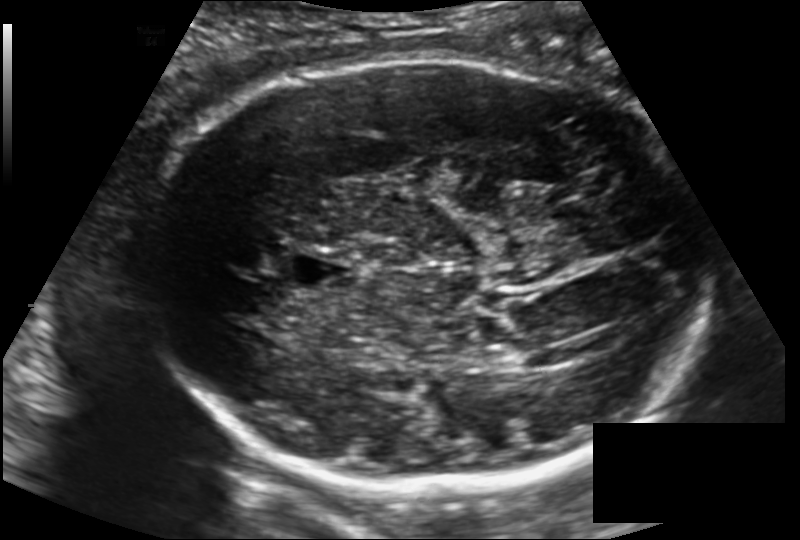
In this fetal head ultrasound, give the bounding box of the cavum septum pellucidum. Image width: 136.5 mm.

[284,249,360,296]